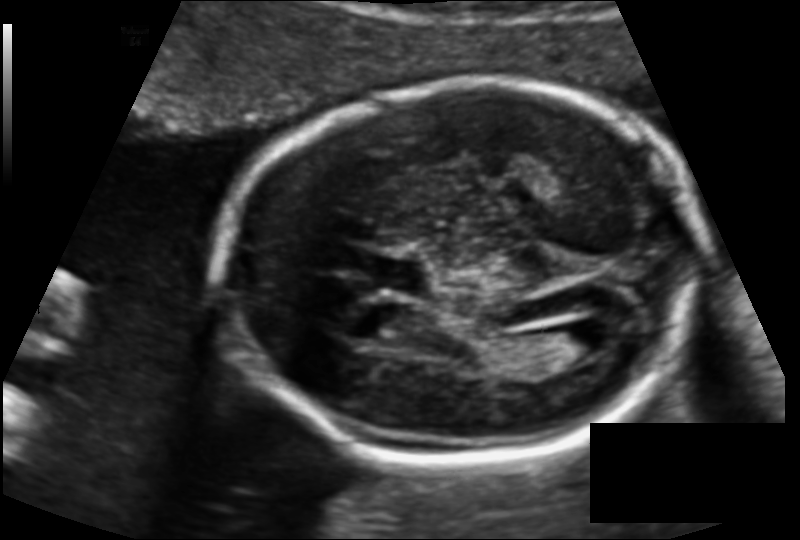
Fetal head ultrasound. Image width: 99.5 mm. Give [x1,y1,x2,y2] bounding boxes for each visible structure among: fetal head, CSP, LV.

Head: [219,86,700,462]
CSP: [361,254,427,295]
Lateral ventricle: [542,320,618,371]